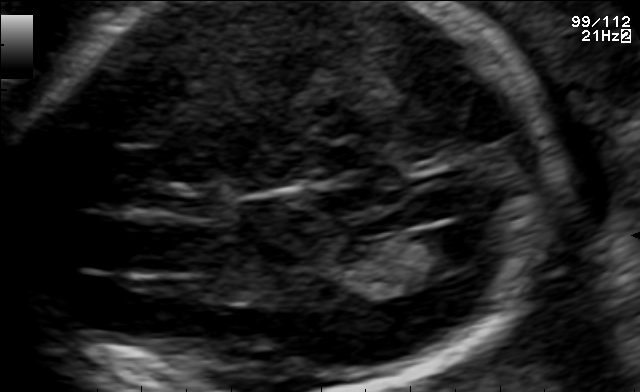
Fetal brain, trans-ventricular plane. Locate the cavum septum pellucidum (CSP) and lateral ventricle (LV), if visible. Give bounding boxes as [x1,y1,x2,y2].

CSP: [177,188,221,216]
Lateral ventricle: [413,212,508,278]